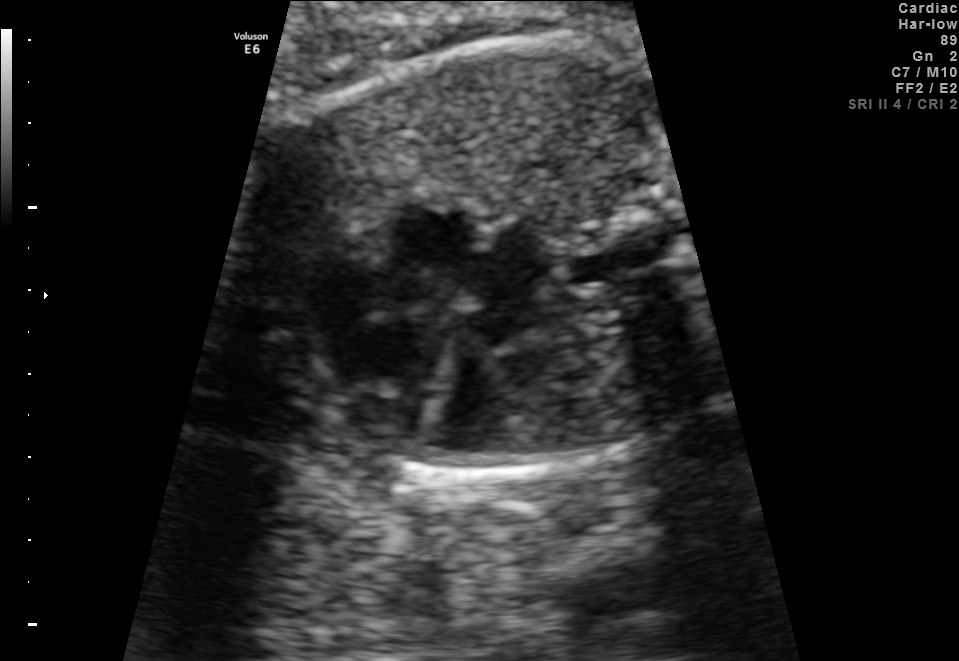
Classify this ultrasound image as one of these — fetal abdomen, fetal brain, fetal femur, fetal thorax, maternal cervix, or other. If it's fetal brain and one of the three standard brain planes (trans-thalamic, trans-cerebellum, trans-ventricular), name which.

Fetal thorax